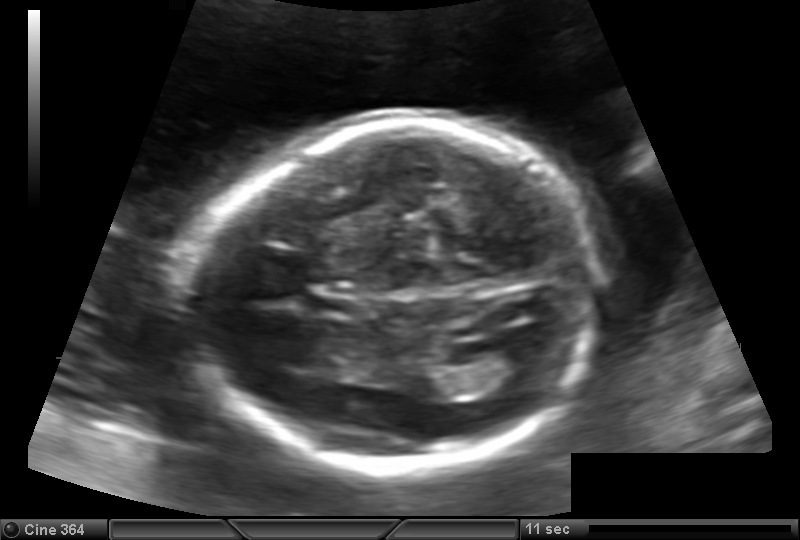
Fetal head ultrasound. Image width: 115.2 mm. Locate the fetal head and, if visible, the cavum septum pellucidum (CSP) and lateral ventricle (LV). Give bounding boxes as [x1,y1,x2,y2].

Head: [200,120,595,471]
CSP: [303,288,361,323]
Lateral ventricle: [472,338,544,394]